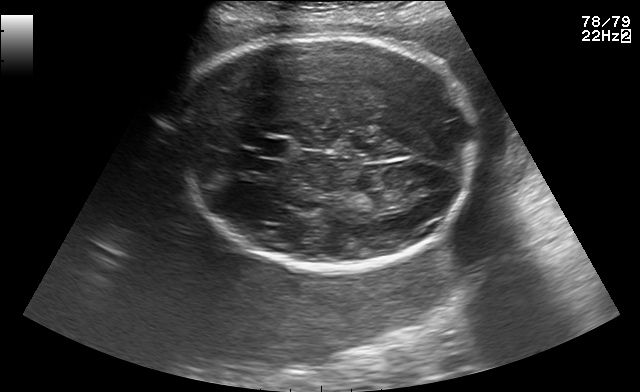
Fetal brain, trans-thalamic plane. Give [x1,y1,x2,y2] bounding boxes for each visible structure among: fetal head, CSP, LV.

Head: [173,33,481,271]
CSP: [253,136,291,160]